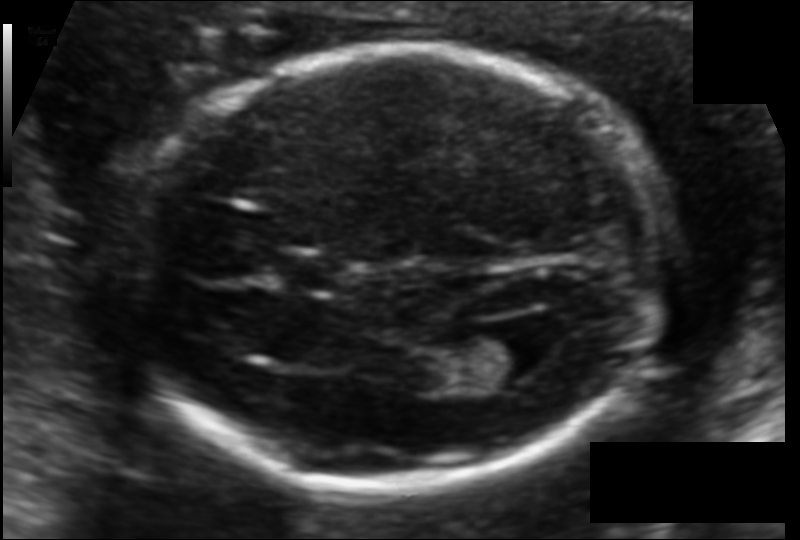
Fetal head ultrasound. Image width: 86.5 mm. Locate the cavum septum pellucidum.

CSP: [276,253,341,292]